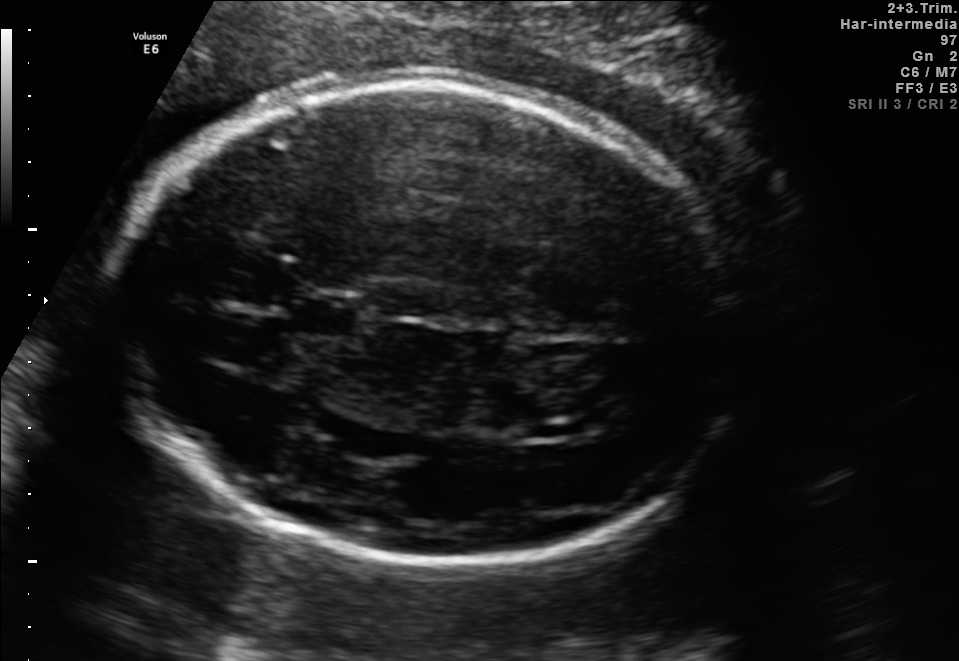
Fetal brain, trans-ventricular plane. Give [x1,y1,x2,y2] bounding boxes for each visible structure among: fetal head, CSP, LV.

Head: [100,68,763,577]
CSP: [280,293,371,339]